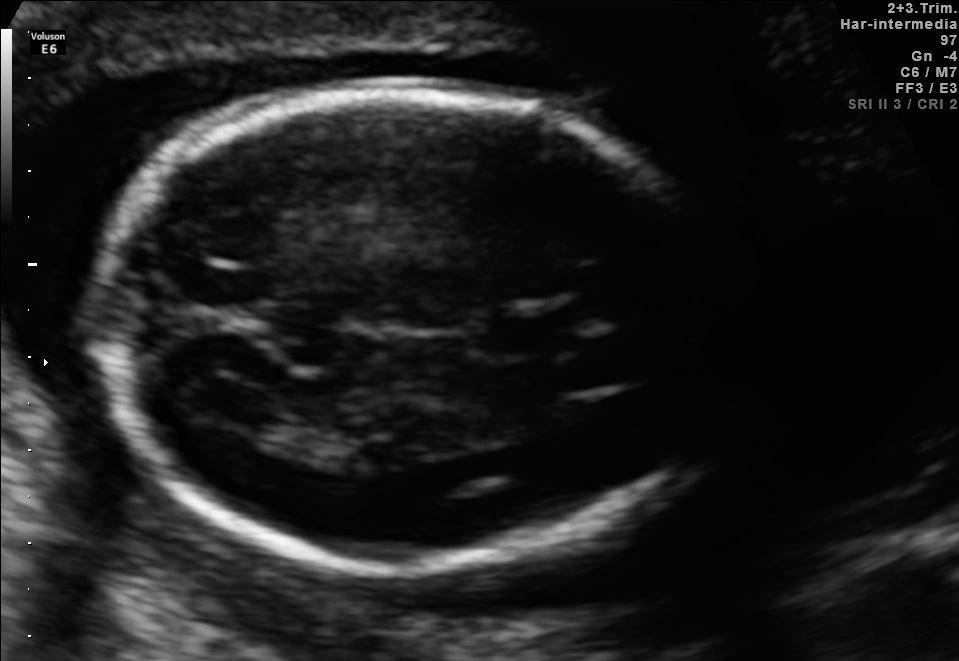
Identify the standard plane in this ultrasound image: fetal abdomen, fetal brain, fetal femur, fetal thorax, maternal cervix, or other. If it's fetal brain and one of the three standard brain planes (trans-thalamic, trans-cerebellum, trans-ventricular), name which.

Fetal brain (trans-ventricular plane)